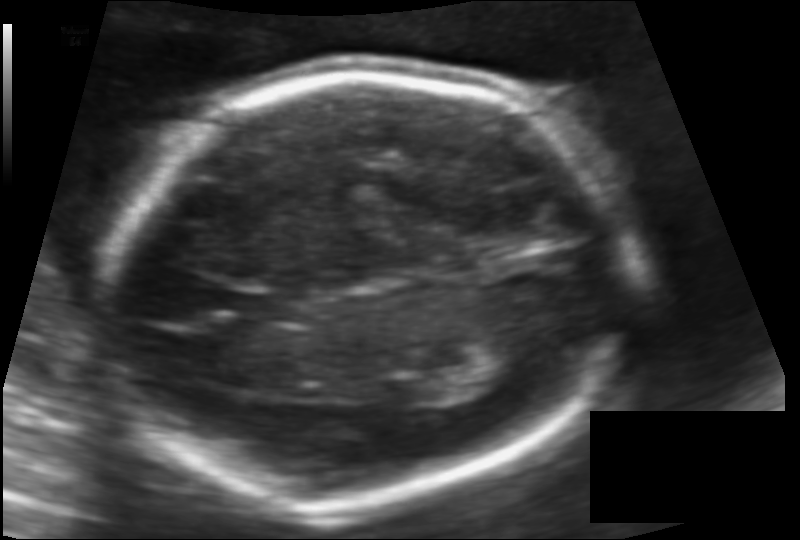
In this fetal head ultrasound, give bounding boxes for the head outline, cavum septum pellucidum (CSP), and lateral ventricle (LV), where visible. Image width: 93.5 mm.

Head: [101,74,624,498]